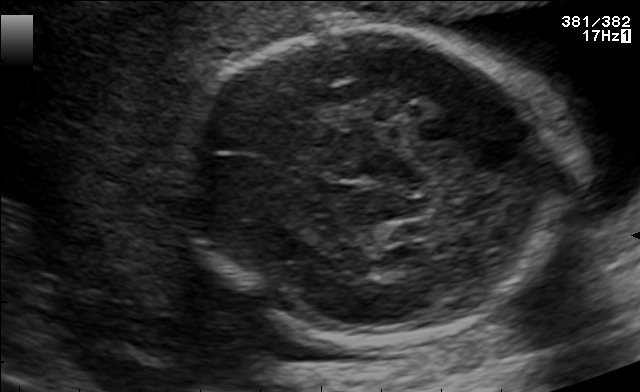
Fetal brain, trans-thalamic plane. Locate the fetal head.

Head: [180,26,557,342]